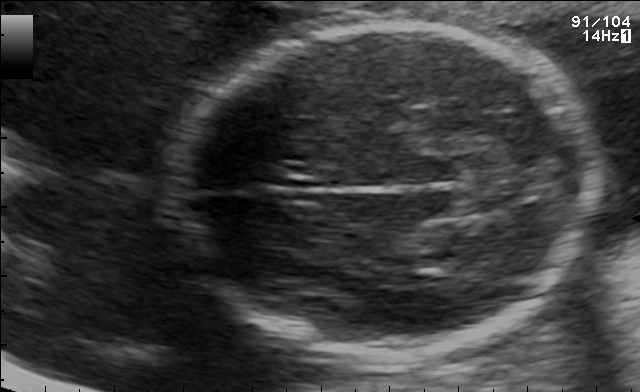
In this fetal brain, trans-thalamic plane, give bounding boxes for the head outline, cavum septum pellucidum (CSP), and lateral ventricle (LV), where visible.

Head: [169,22,599,356]